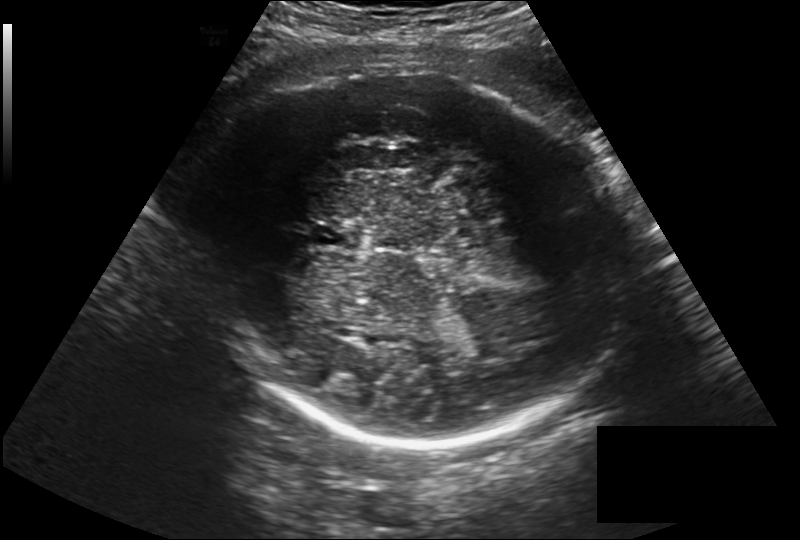
Fetal head ultrasound. Image width: 205.7 mm. Where is the cavum septum pellucidum?

CSP bounding box: [310,220,365,251]